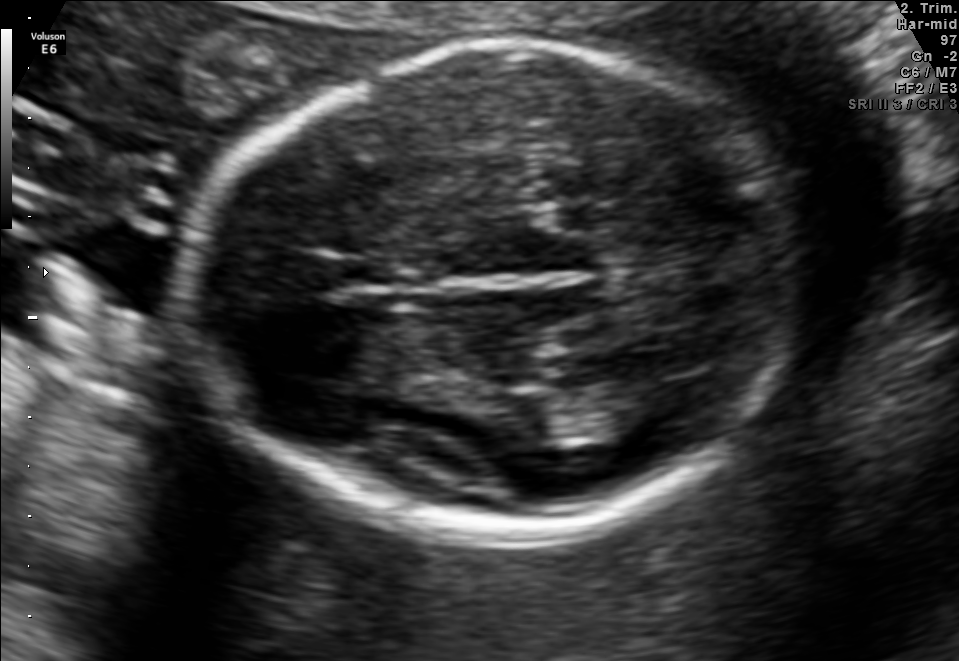
Fetal brain, trans-thalamic plane. Where is the lateral ventricle?

Lateral ventricle bounding box: [598,372,708,441]